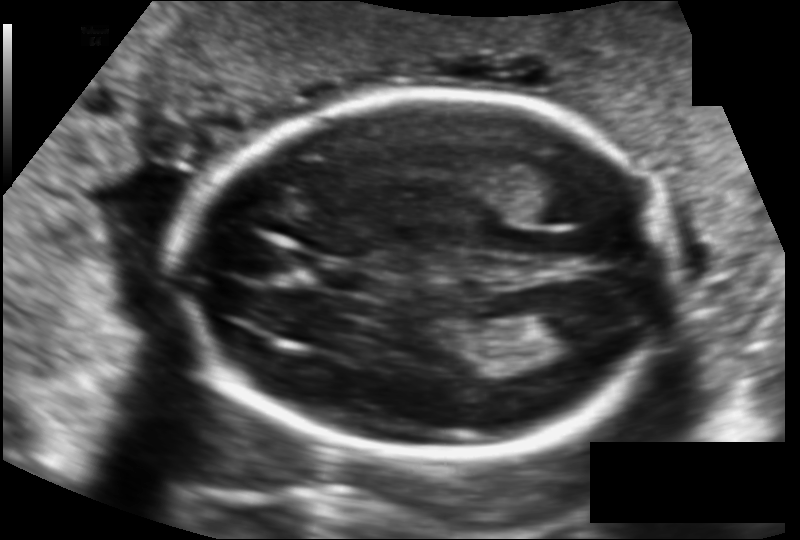
From this fetal ultrasound, estimate the head circumference (image width 98.9 mm).

Head circumference: 174.0 mm.